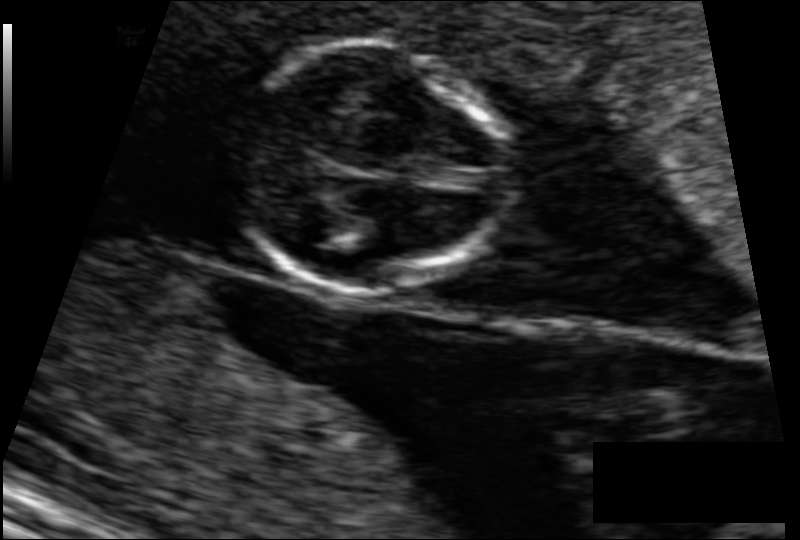
Estimate the fetal head circumference from this 2D ultrasound.

Head circumference: 70.1 mm (image width 66.3 mm).